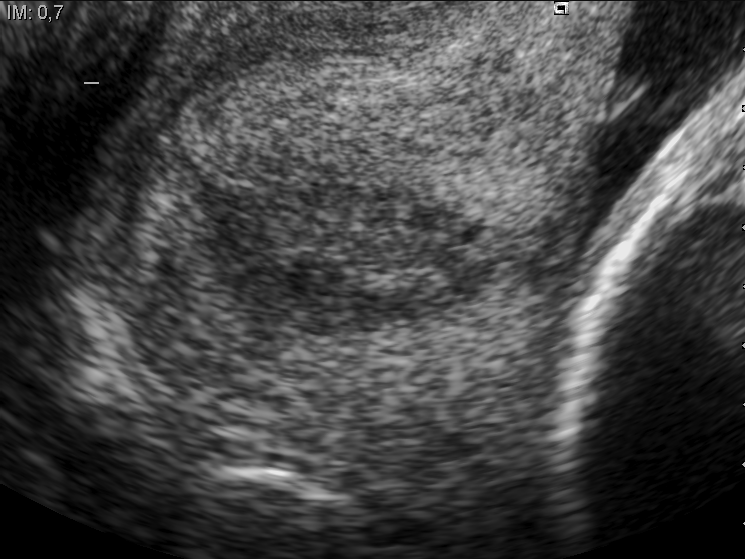
Which standard ultrasound plane is shown: fetal abdomen, fetal brain, fetal femur, fetal thorax, maternal cervix, or other? If it's fetal brain and one of the three standard brain planes (trans-thalamic, trans-cerebellum, trans-ventricular), name which.

Maternal cervix